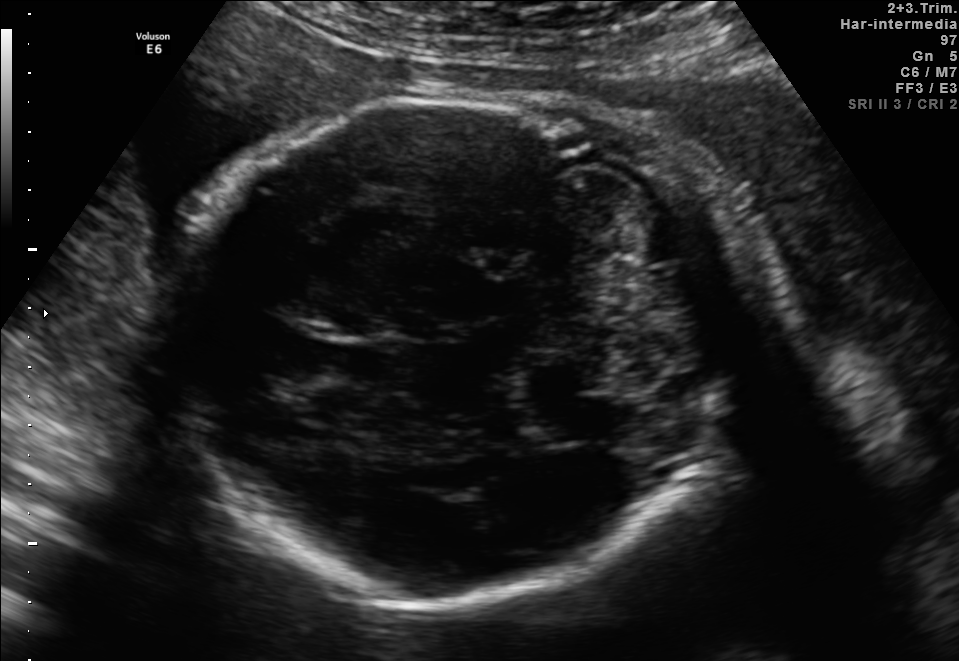
Fetal brain, trans-cerebellum plane. Locate the fetal head and, if visible, the cavum septum pellucidum (CSP) and lateral ventricle (LV). Give bounding boxes as [x1,y1,x2,y2].

Head: [166,91,777,596]